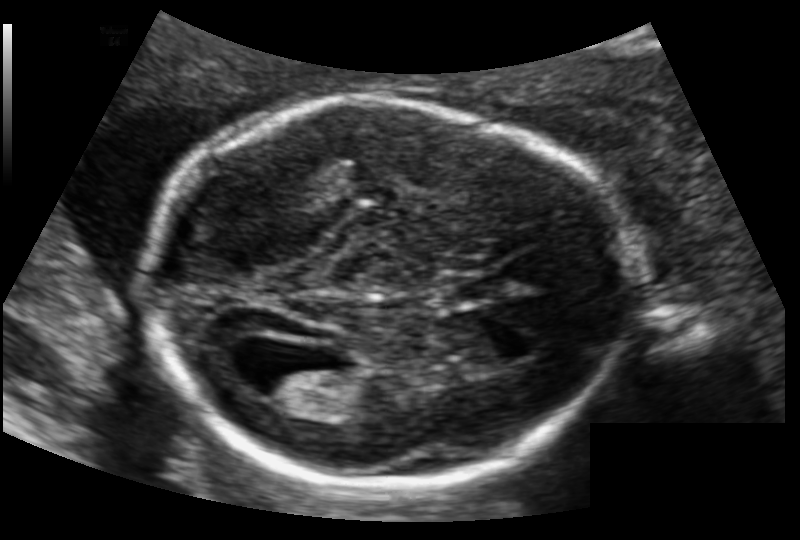
Fetal head ultrasound. Image width: 100.7 mm. Where is the fetal head?

Head bounding box: [143,98,621,489]